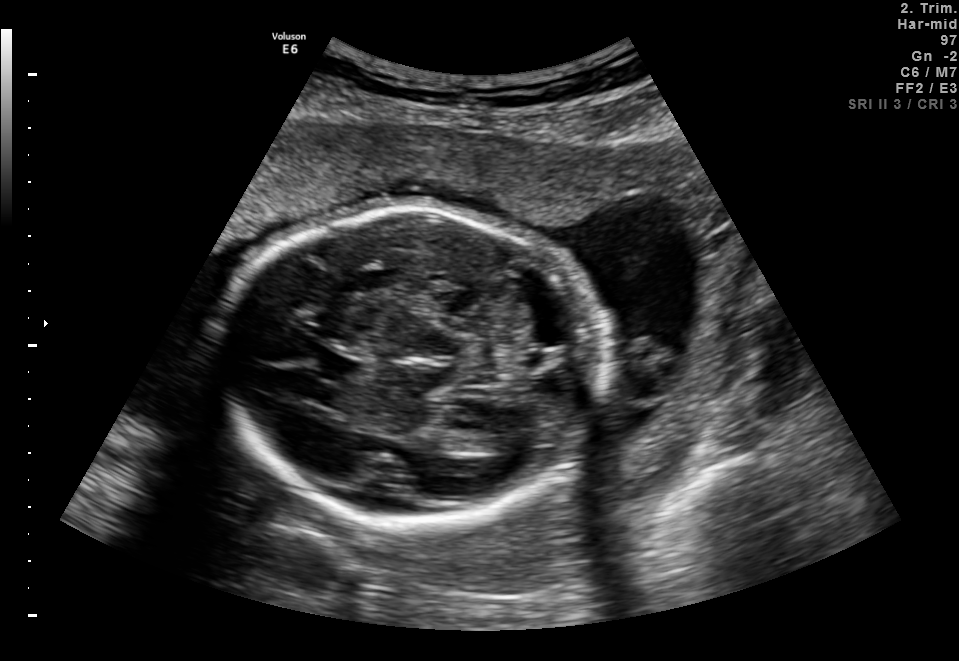
In this fetal brain, trans-thalamic plane, give bounding boxes for the head outline, cavum septum pellucidum (CSP), and lateral ventricle (LV), where visible.

Head: [223,208,600,523]
CSP: [309,347,364,387]
Lateral ventricle: [474,423,527,455]